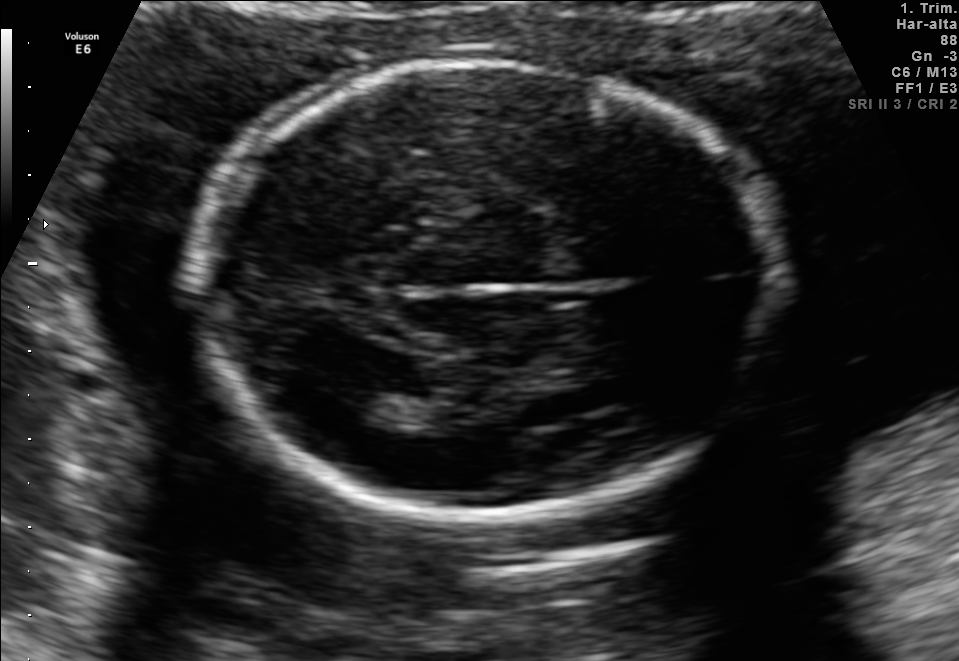
Fetal brain, trans-thalamic plane. Locate the fetal head and, if visible, the cavum septum pellucidum (CSP) and lateral ventricle (LV). Give bounding boxes as [x1,y1,x2,y2].

Head: [196,63,779,518]
Lateral ventricle: [325,376,405,434]